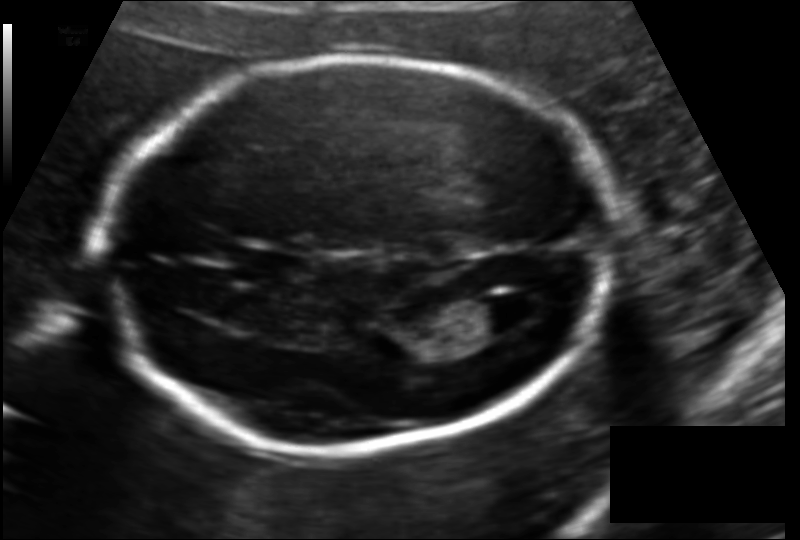
In this fetal head ultrasound, give the bounding box of the lateral ventricle. Image width: 101.5 mm.

[459,292,520,344]